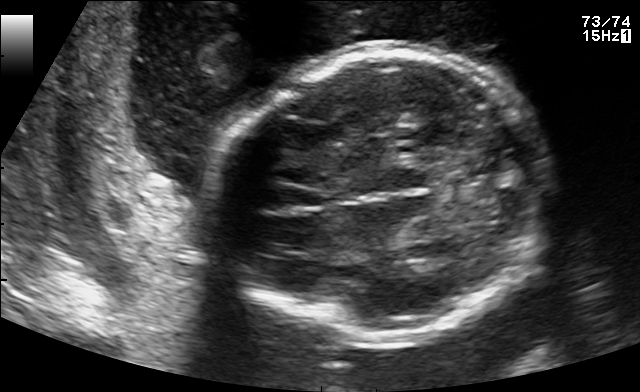
Which standard ultrasound plane is shown: fetal abdomen, fetal brain, fetal femur, fetal thorax, maternal cervix, or other? If it's fetal brain and one of the three standard brain planes (trans-thalamic, trans-cerebellum, trans-ventricular), name which.

Fetal brain (trans-cerebellum plane)